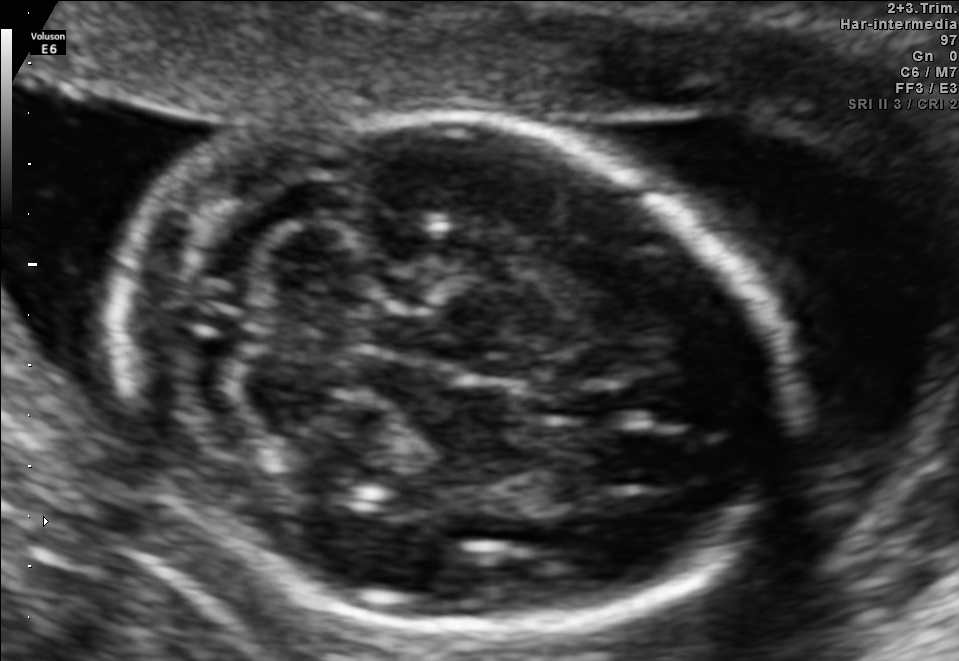
In this fetal brain, trans-cerebellum plane, give the bounding box of the fetal head.

[107,109,796,632]